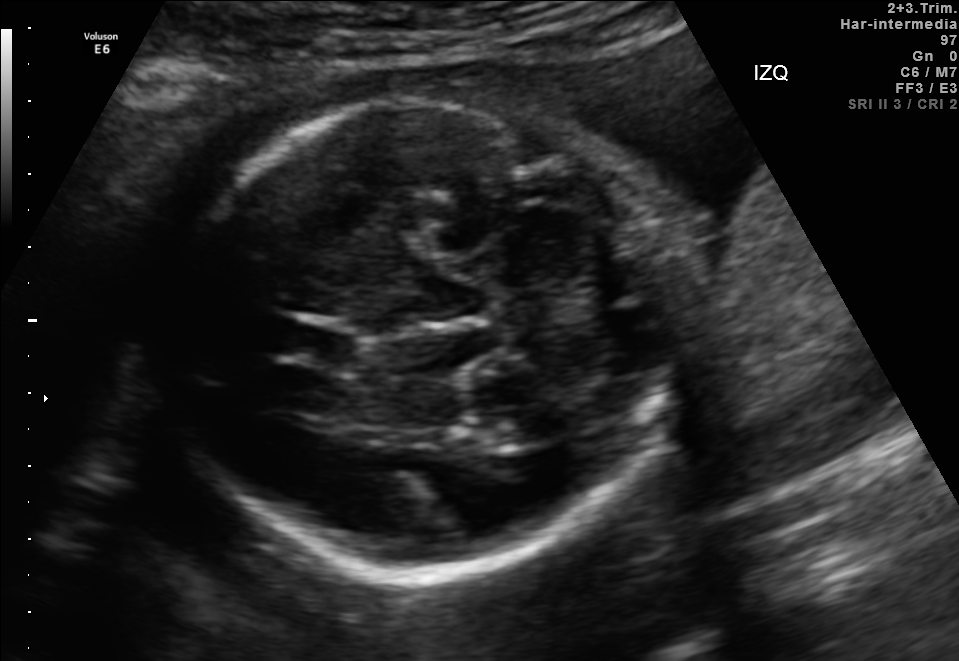
Fetal brain, trans-cerebellum plane. Locate the fetal head.

Head: [169,94,704,577]